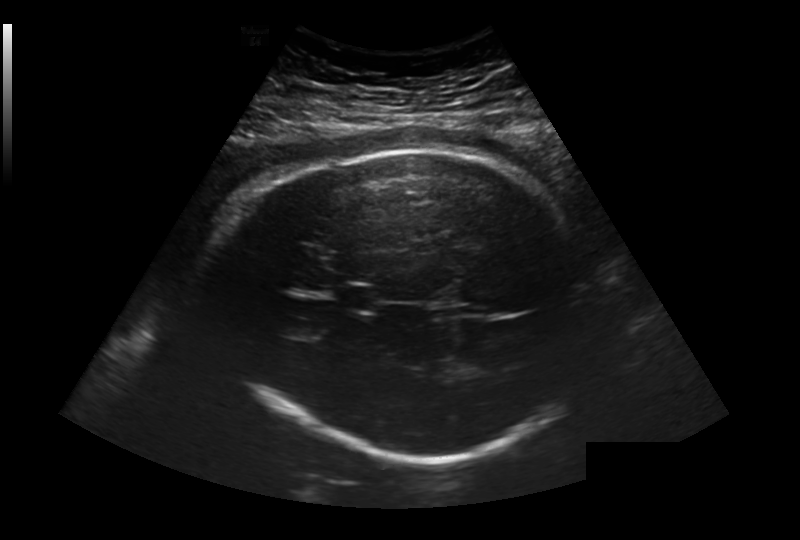
In this fetal head ultrasound, give the bounding box of the fetal head. Image width: 224.9 mm.

[216,149,602,458]